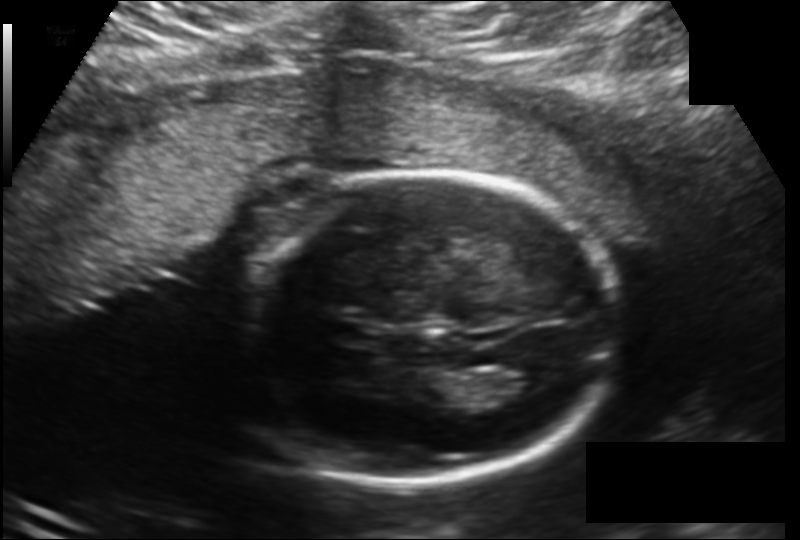
Fetal head ultrasound. Image width: 132.4 mm. Give [x1,y1,x2,y2] bounding boxes for each visible structure among: fetal head, CSP, LV.

Head: [226,174,621,482]
Lateral ventricle: [489,362,557,402]